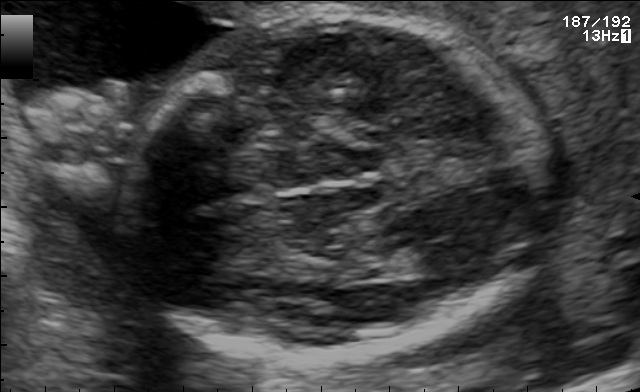
Fetal brain, trans-thalamic plane. Locate the fetal head and, if visible, the cavum septum pellucidum (CSP) and lateral ventricle (LV). Give bounding boxes as [x1,y1,x2,y2].

Head: [114,14,550,358]